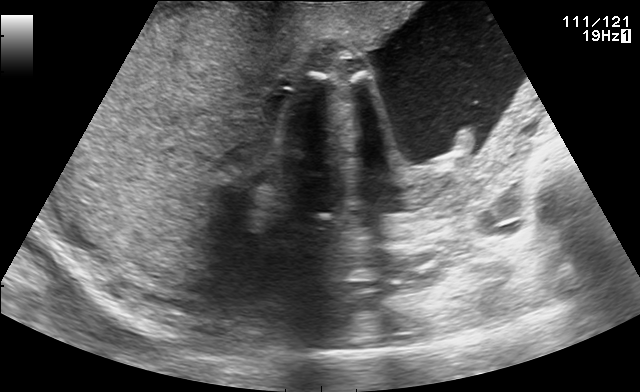
Classify this ultrasound image as one of these — fetal abdomen, fetal brain, fetal femur, fetal thorax, maternal cervix, or other. If it's fetal brain and one of the three standard brain planes (trans-thalamic, trans-cerebellum, trans-ventricular), name which.

Other